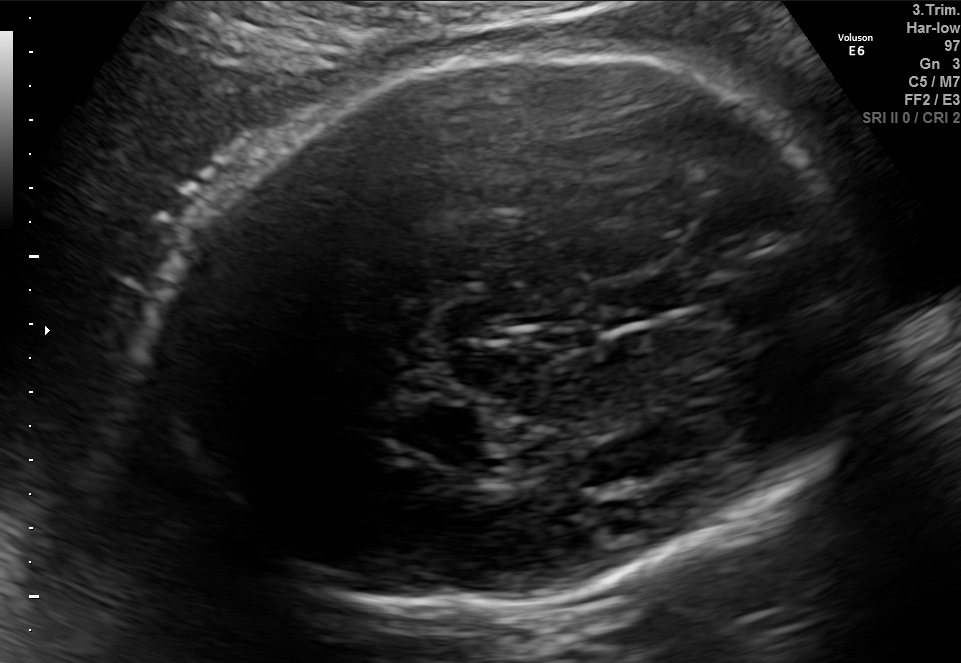
Fetal brain, trans-thalamic plane. Give [x1,y1,x2,y2] bounding boxes for each visible structure among: fetal head, CSP, LV.

Head: [150,48,863,607]
CSP: [589,267,693,332]